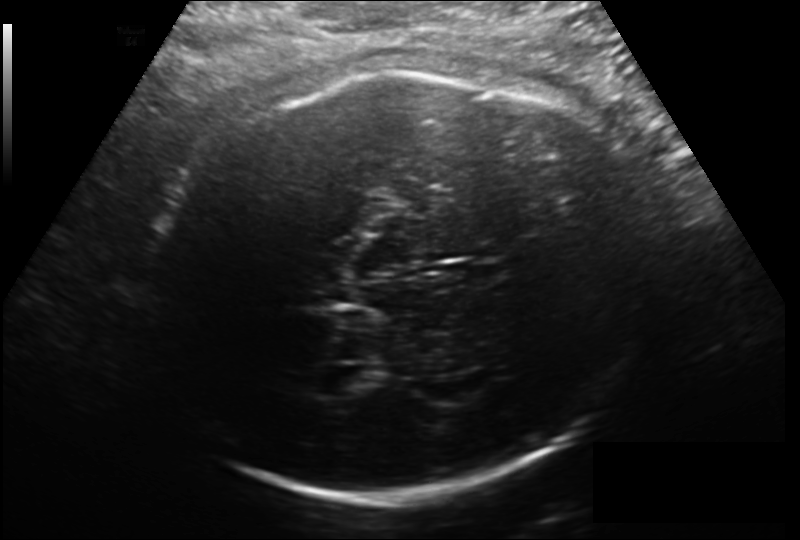
In this fetal head ultrasound, give the bounding box of the lateral ventricle. Image width: 164.8 mm.

[320,366,373,395]